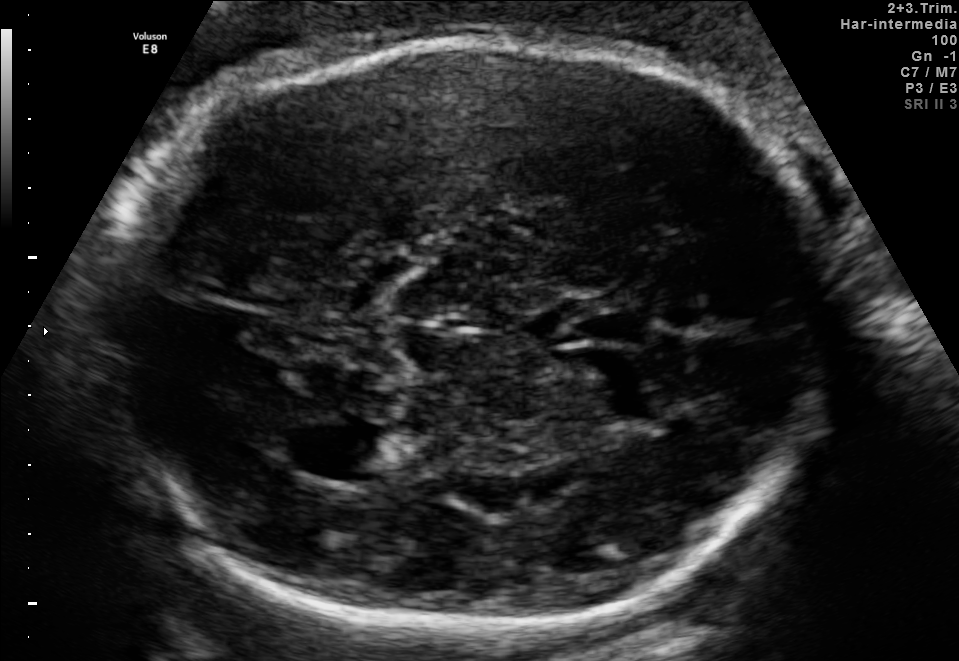
Fetal brain, trans-thalamic plane. Where is the lateral ventricle?

Lateral ventricle bounding box: [312,423,421,481]